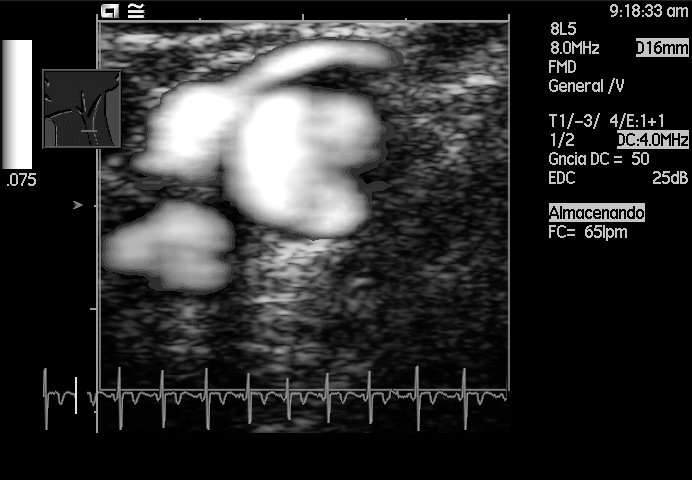
Identify the standard plane in this ultrasound image: fetal abdomen, fetal brain, fetal femur, fetal thorax, maternal cervix, or other. If it's fetal brain and one of the three standard brain planes (trans-thalamic, trans-cerebellum, trans-ventricular), name which.

Other